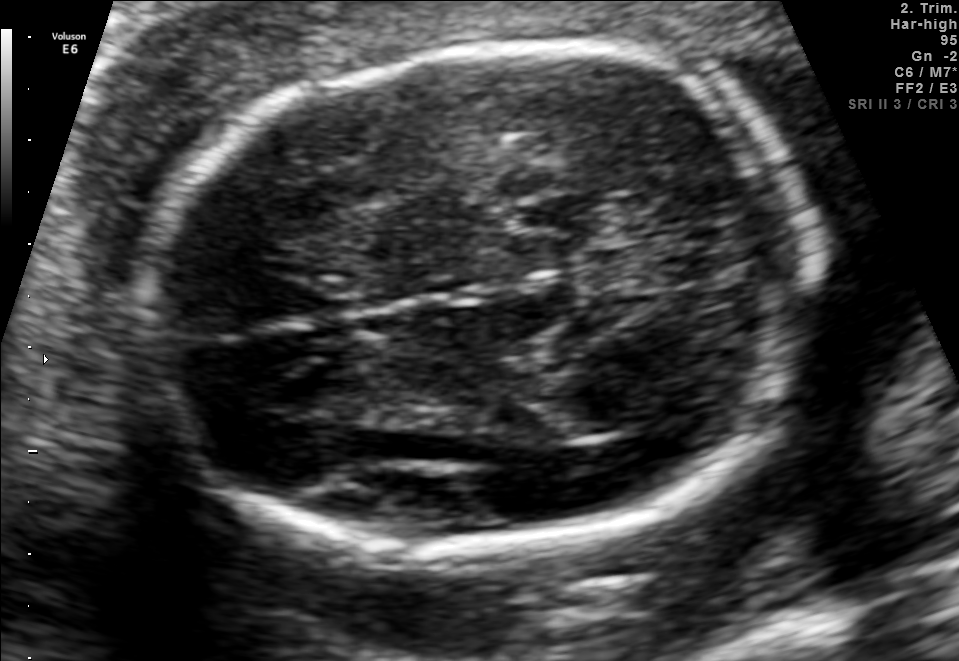
Fetal brain, trans-thalamic plane. Locate the fetal head.

Head: [134,47,813,548]